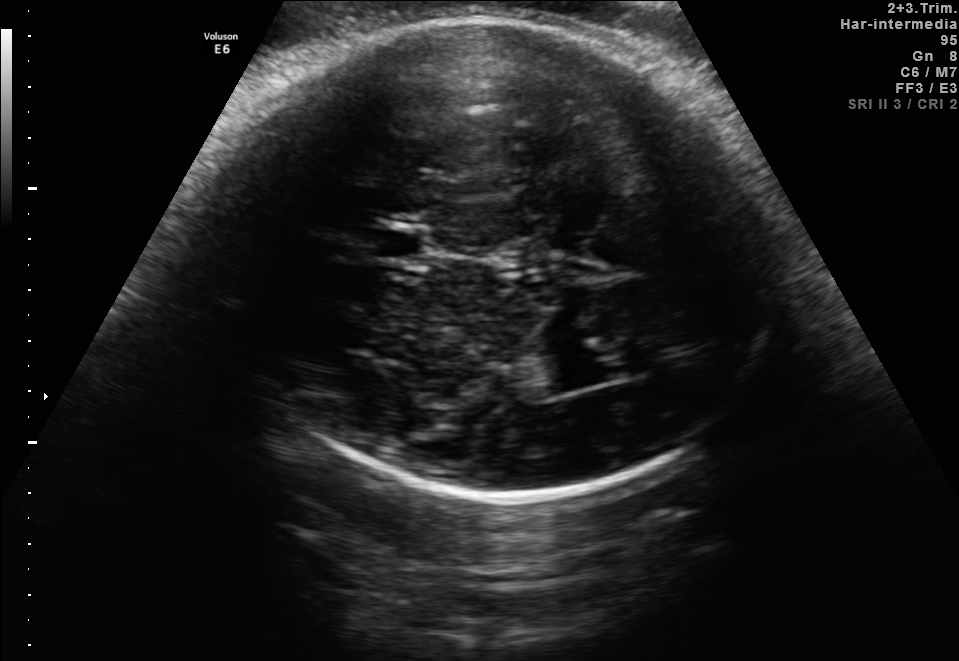
Fetal brain, trans-thalamic plane. Locate the fetal head.

Head: [214,22,781,499]